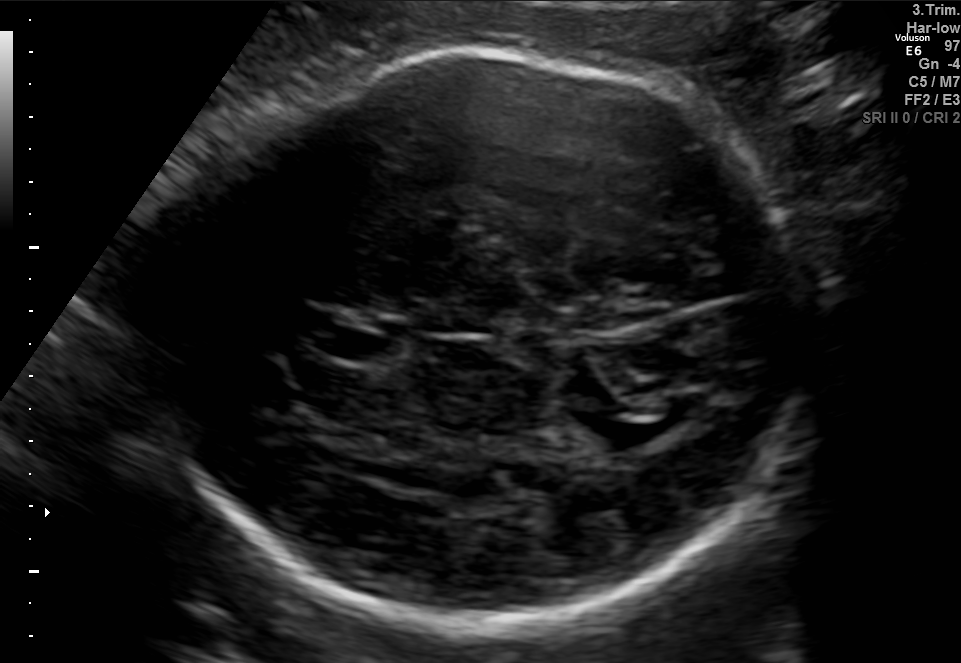
Fetal brain, trans-thalamic plane. Where is the lateral ventricle?

Lateral ventricle bounding box: [575,383,681,465]